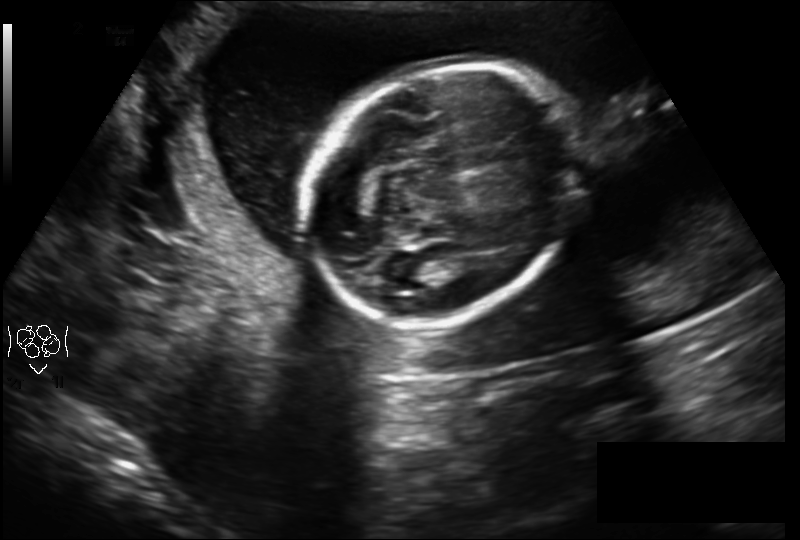
Estimate the fetal head circumference from this 2D ultrasound. Image width: 167.6 mm.

Head circumference: 180.4 mm.